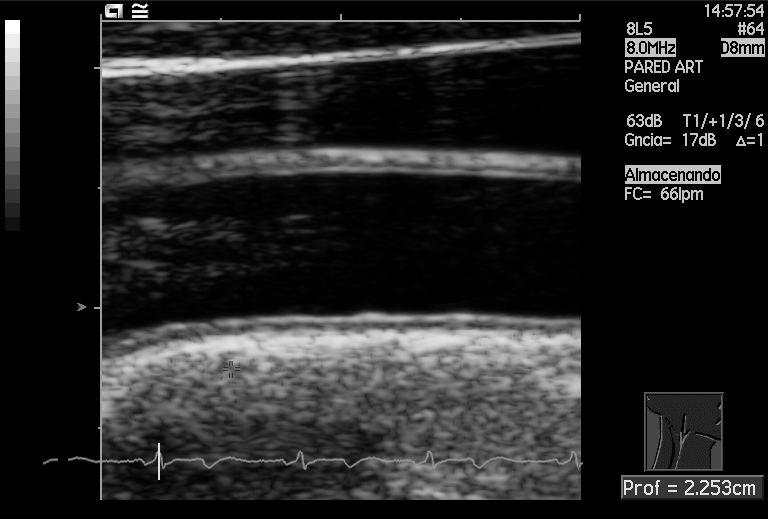
Which standard ultrasound plane is shown: fetal abdomen, fetal brain, fetal femur, fetal thorax, maternal cervix, or other? If it's fetal brain and one of the three standard brain planes (trans-thalamic, trans-cerebellum, trans-ventricular), name which.

Other